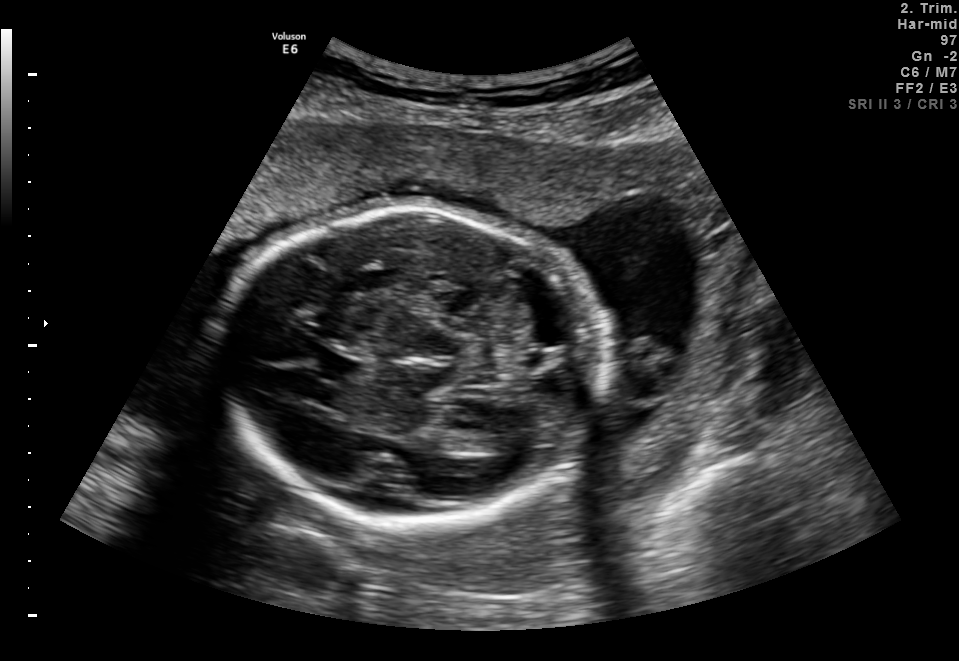
In this fetal brain, trans-thalamic plane, give the bounding box of the fetal head.

[223,208,600,523]